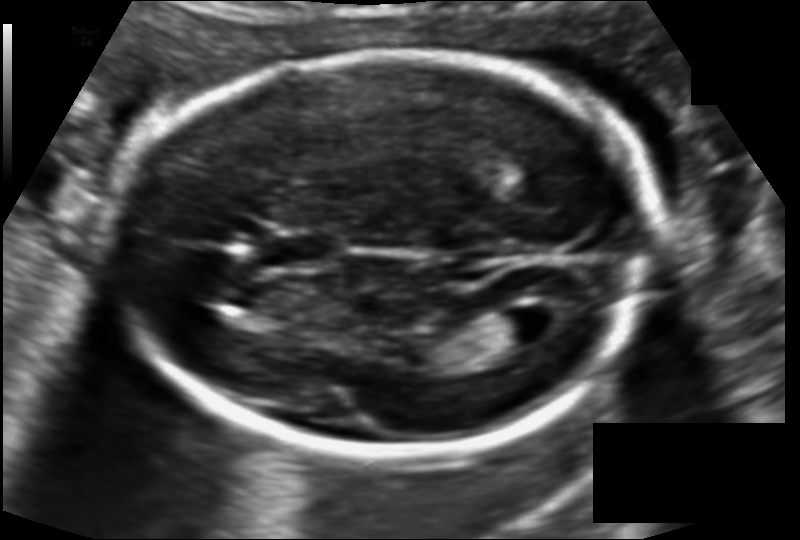
Estimate the fetal head circumference from this 2D ultrasound.

Head circumference: 178.0 mm (image width 92.2 mm).